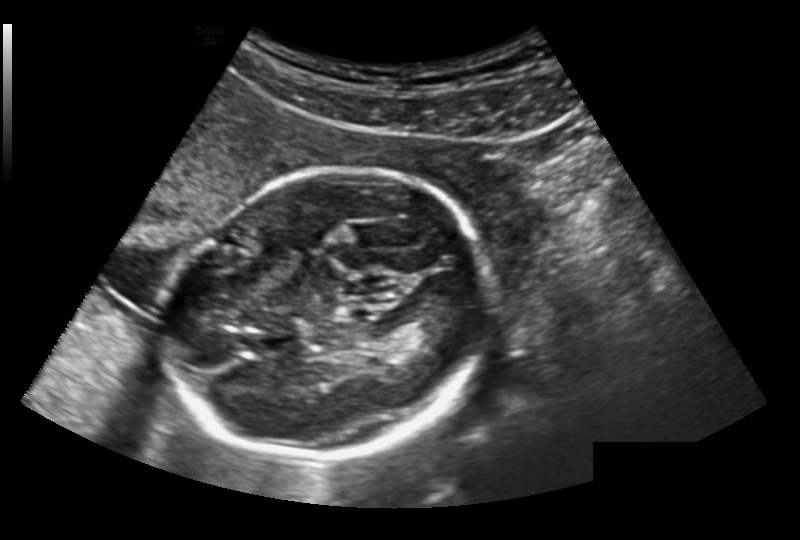
From this fetal ultrasound, estimate the head circumference (image width 152.5 mm).

Head circumference: 191.9 mm.